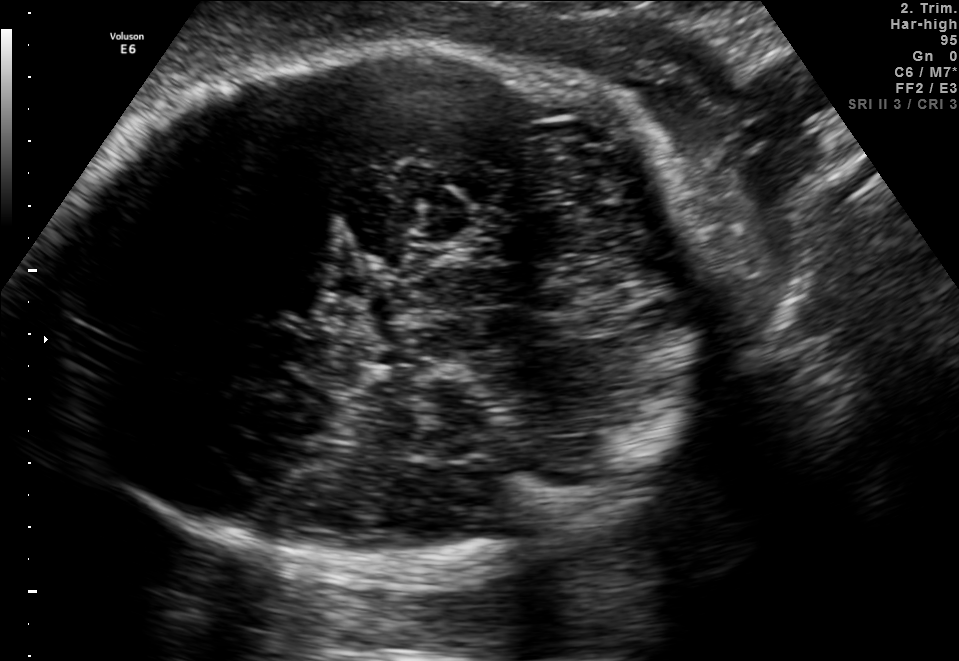
In this fetal brain, trans-thalamic plane, give the bounding box of the fetal head.

[57,44,700,565]